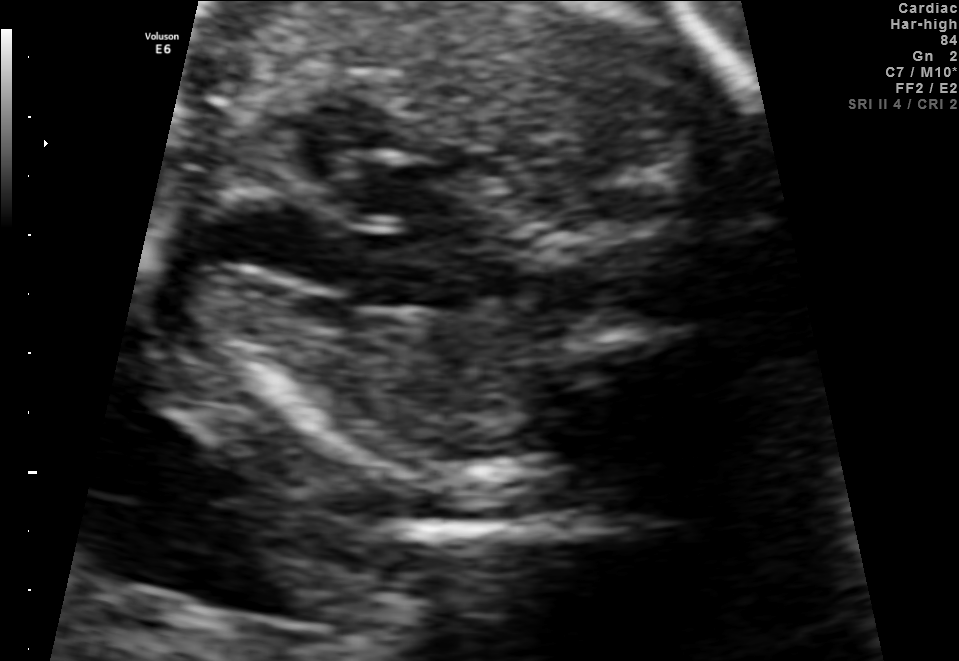
Identify the standard plane in this ultrasound image: fetal abdomen, fetal brain, fetal femur, fetal thorax, maternal cervix, or other. If it's fetal brain and one of the three standard brain planes (trans-thalamic, trans-cerebellum, trans-ventricular), name which.

Other